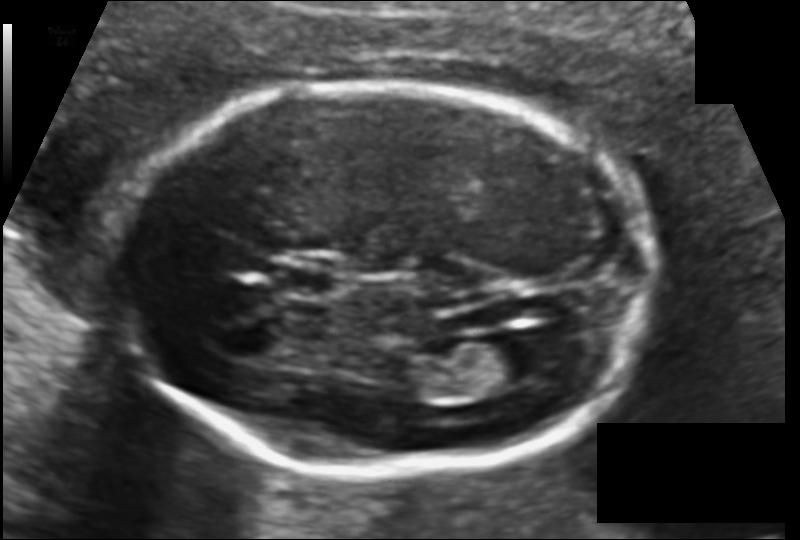
Measure the fetal head circumference shown in this ultrasound image. Image width: 90.6 mm.

Head circumference: 171.6 mm.